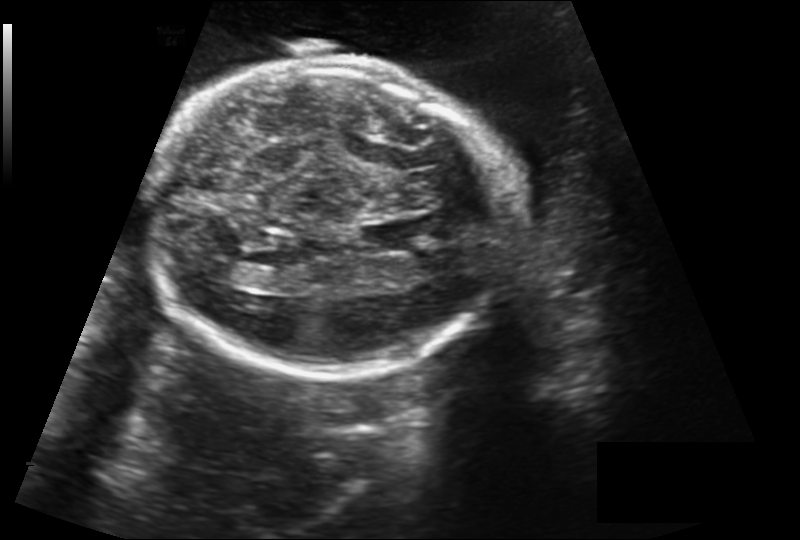
Estimate the fetal head circumference from this 2D ultrasound. Image width: 169.6 mm.

Head circumference: 231.6 mm.